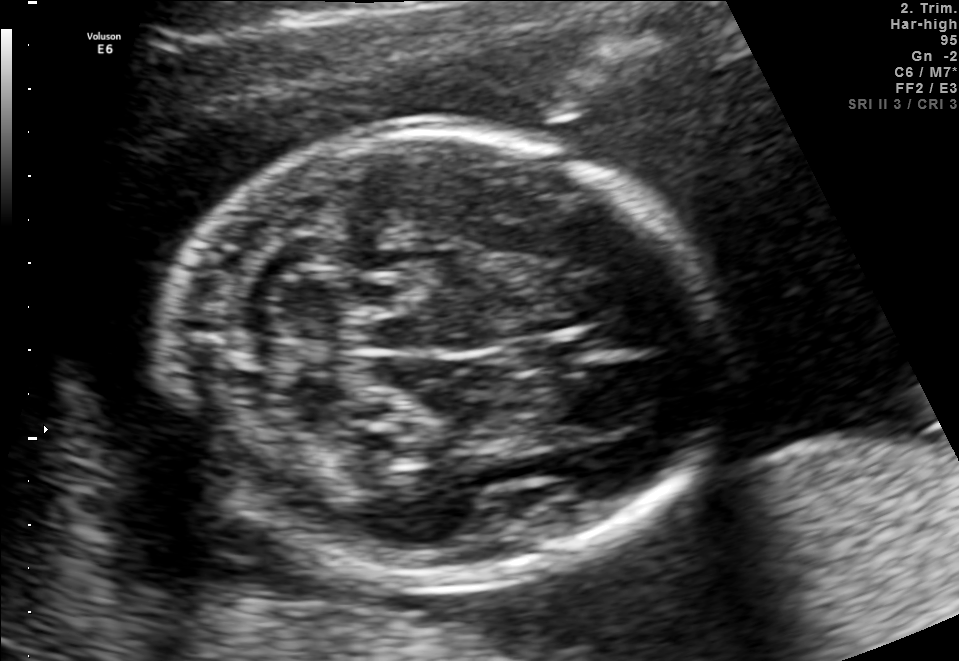
Fetal brain, trans-cerebellum plane. Give [x1,y1,x2,y2] bounding boxes for each visible structure among: fetal head, CSP, LV.

Head: [174,124,723,579]
CSP: [504,333,574,375]